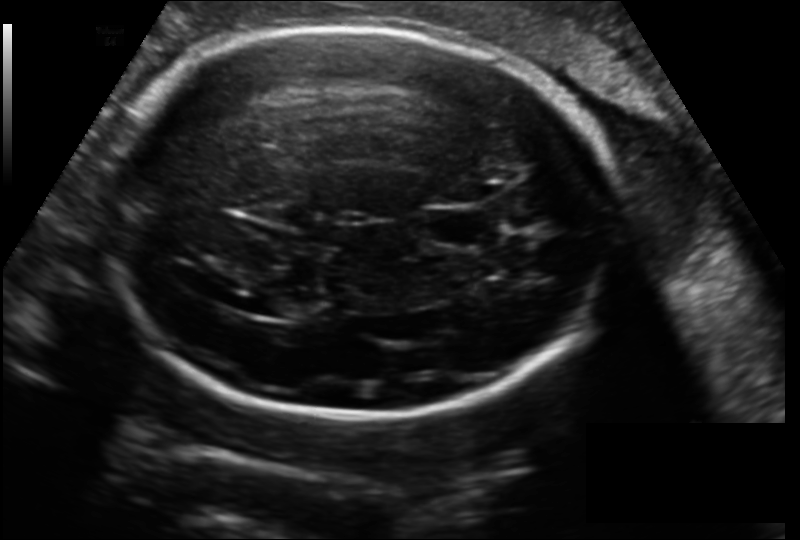
Fetal head ultrasound. Image width: 142.1 mm. Locate the fetal head and, if visible, the cavum septum pellucidum (CSP) and lateral ventricle (LV). Give bounding boxes as [x1,y1,x2,y2].

Head: [98,25,619,417]
CSP: [424,207,486,247]
Lateral ventricle: [254,293,303,320]